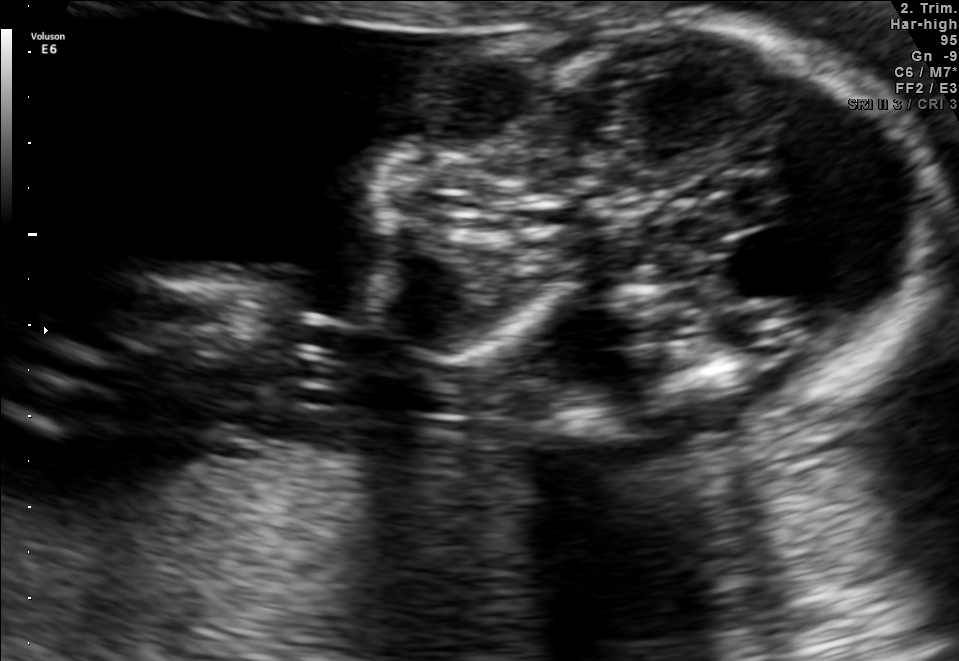
Classify this ultrasound image as one of these — fetal abdomen, fetal brain, fetal femur, fetal thorax, maternal cervix, or other. If it's fetal brain and one of the three standard brain planes (trans-thalamic, trans-cerebellum, trans-ventricular), name which.

Other